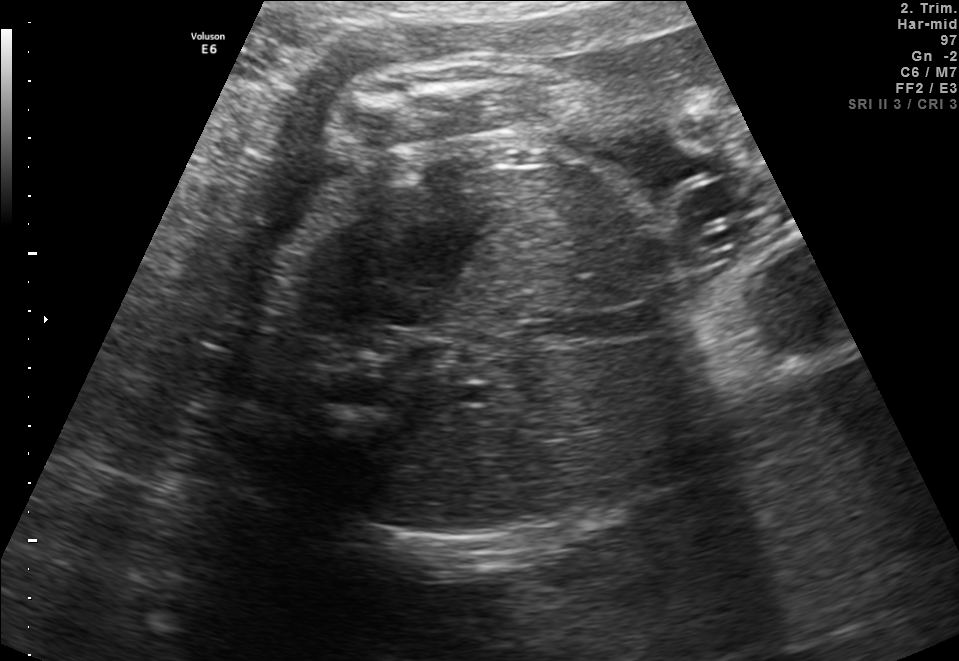
Which standard ultrasound plane is shown: fetal abdomen, fetal brain, fetal femur, fetal thorax, maternal cervix, or other? If it's fetal brain and one of the three standard brain planes (trans-thalamic, trans-cerebellum, trans-ventricular), name which.

Other